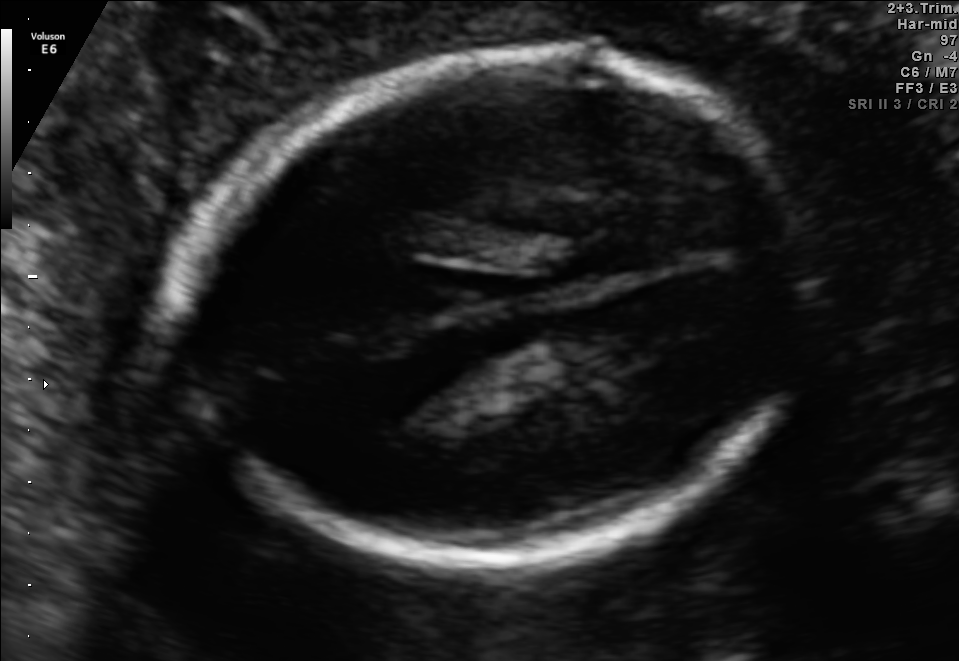
Fetal brain, trans-thalamic plane. Where is the fetal head?

Head bounding box: [183,48,814,567]